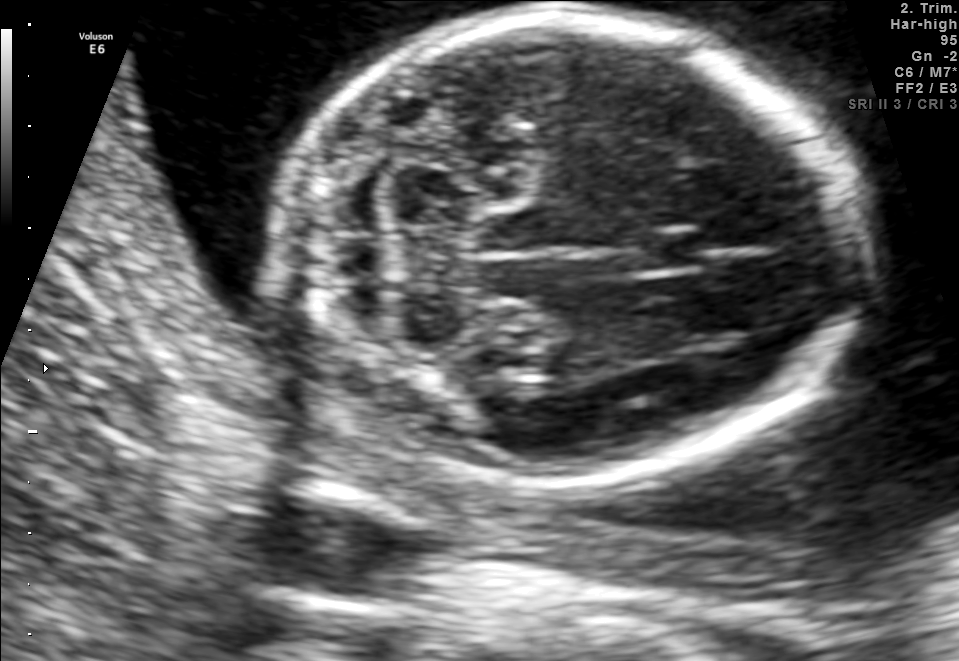
Fetal brain, trans-cerebellum plane. Where is the cavum septum pellucidum?

CSP bounding box: [624,225,705,277]